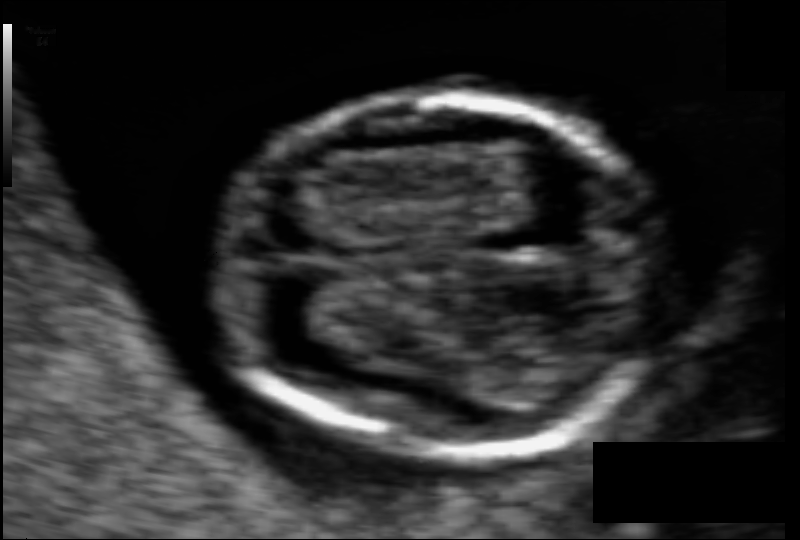
From this fetal ultrasound, estimate the head circumference (image width 44.9 mm).

Head circumference: 73.0 mm.